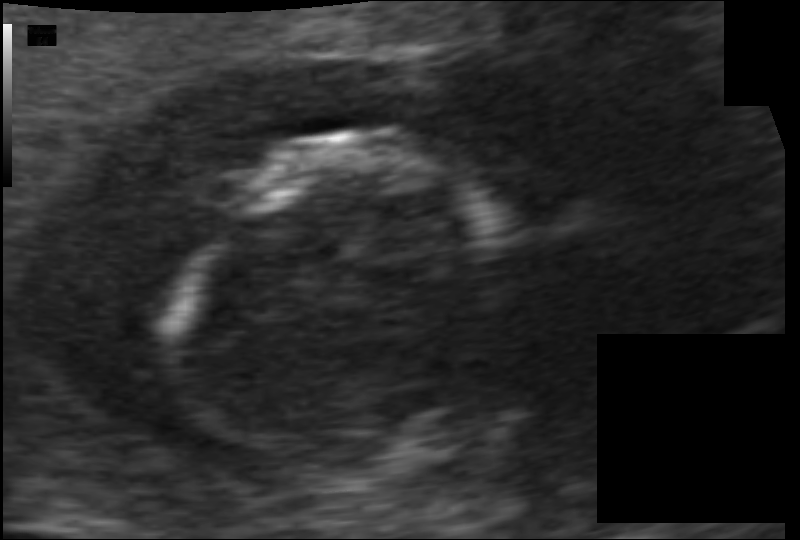
In this fetal head ultrasound, give the bounding box of the fetal head. Image width: 55.9 mm.

[180,135,496,457]